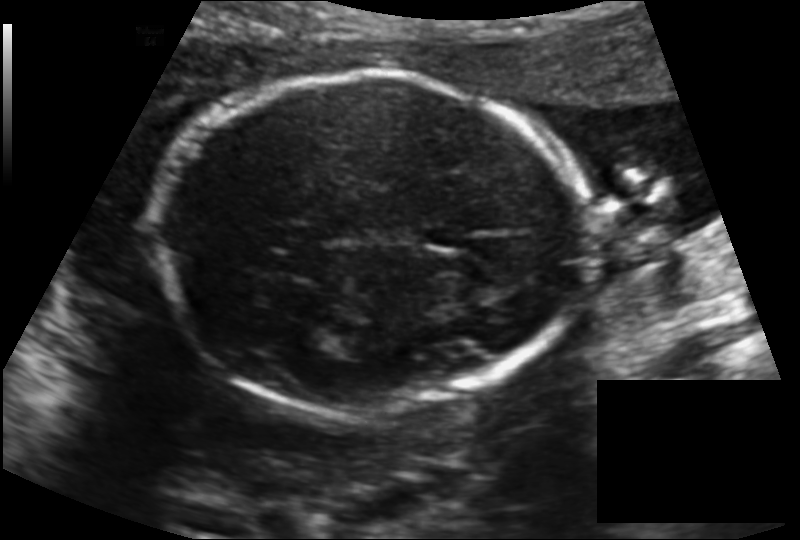
Fetal head ultrasound. Image width: 116.2 mm. Where is the fetal head?

Head bounding box: [156,72,592,416]